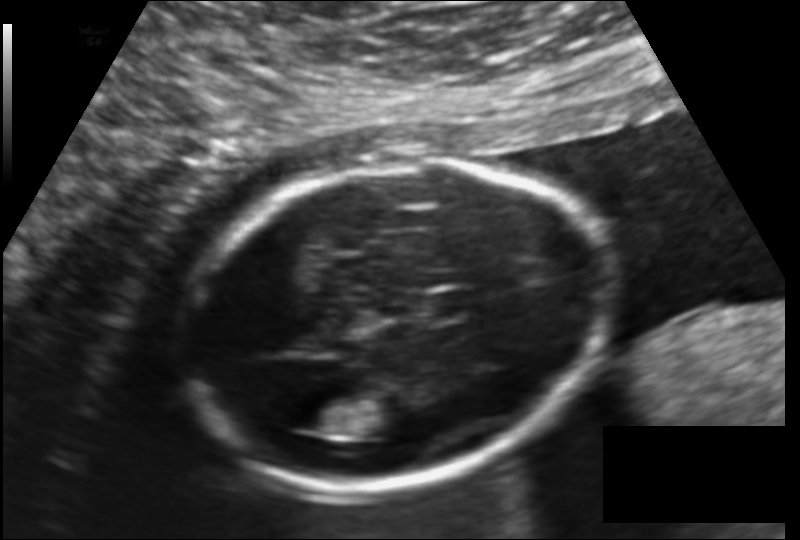
From this fetal ultrasound, estimate the head circumference (image width 112.0 mm).

Head circumference: 178.3 mm.